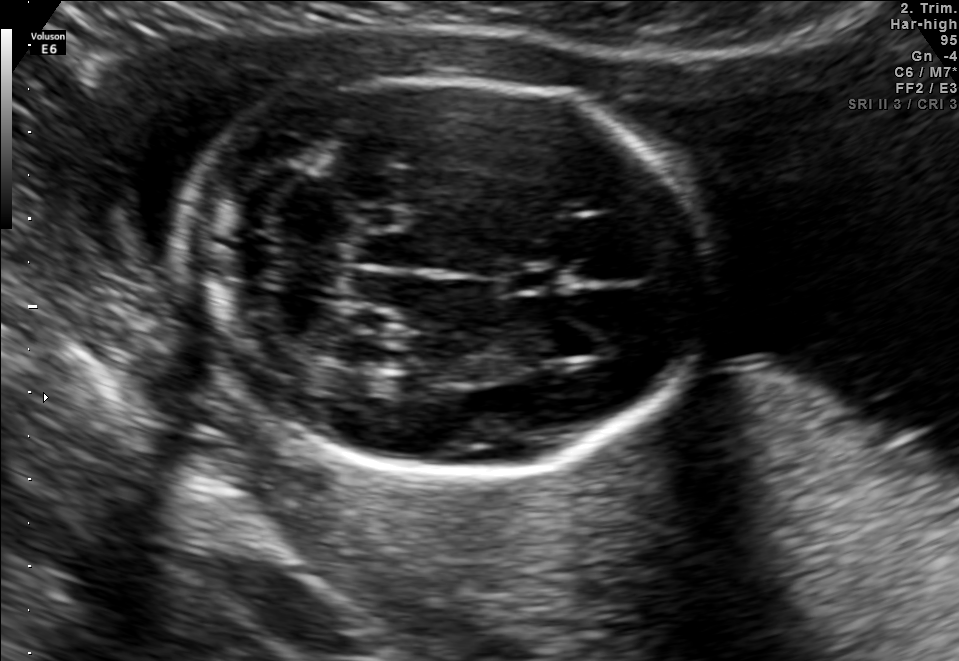
Fetal brain, trans-cerebellum plane. Locate the cavum septum pellucidum.

CSP: [504,262,564,298]